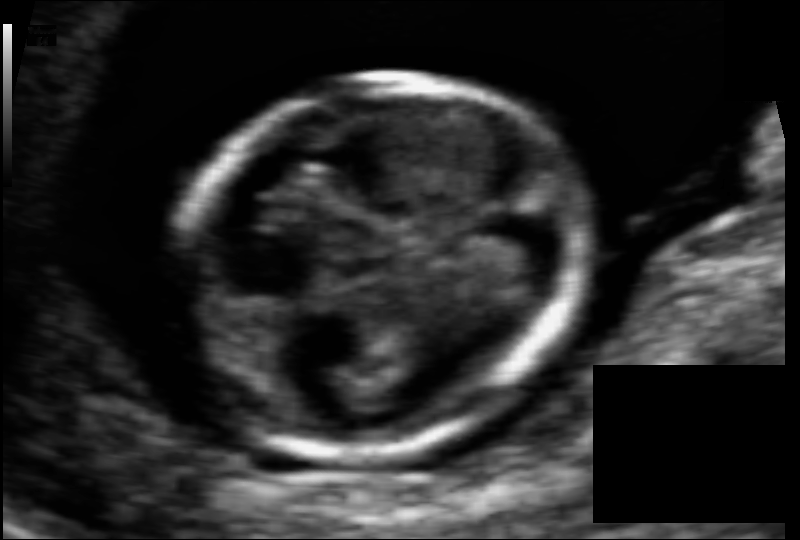
Measure the fetal head circumference shown in this ultrasound image. Image width: 43.2 mm.

Head circumference: 69.8 mm.